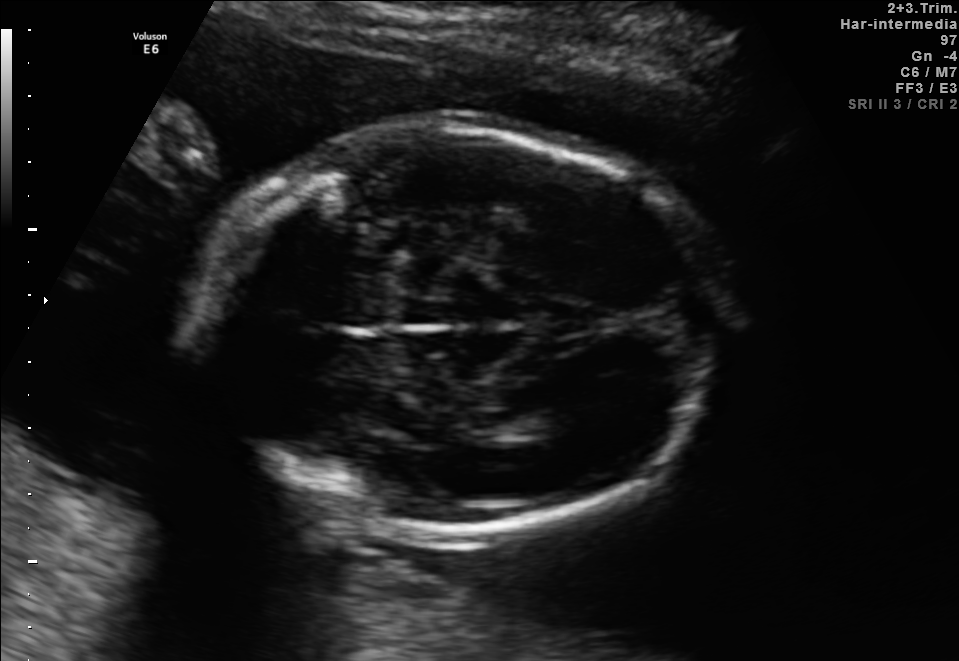
Fetal brain, trans-thalamic plane. Give [x1,y1,x2,y2] bounding boxes for each visible structure among: fetal head, CSP, LV.

Head: [190,128,719,533]
Lateral ventricle: [500,405,577,439]